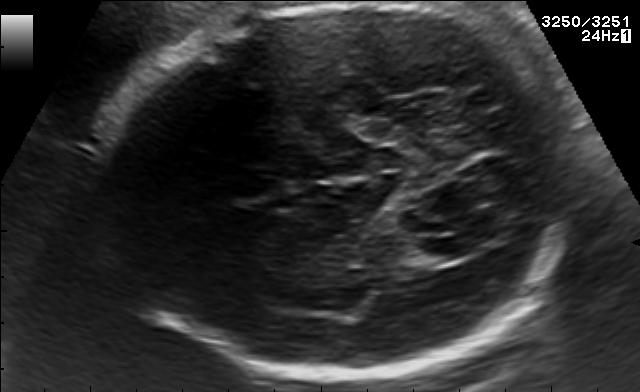
Fetal brain, trans-thalamic plane. Where is the fetal head?

Head bounding box: [109,3,573,381]